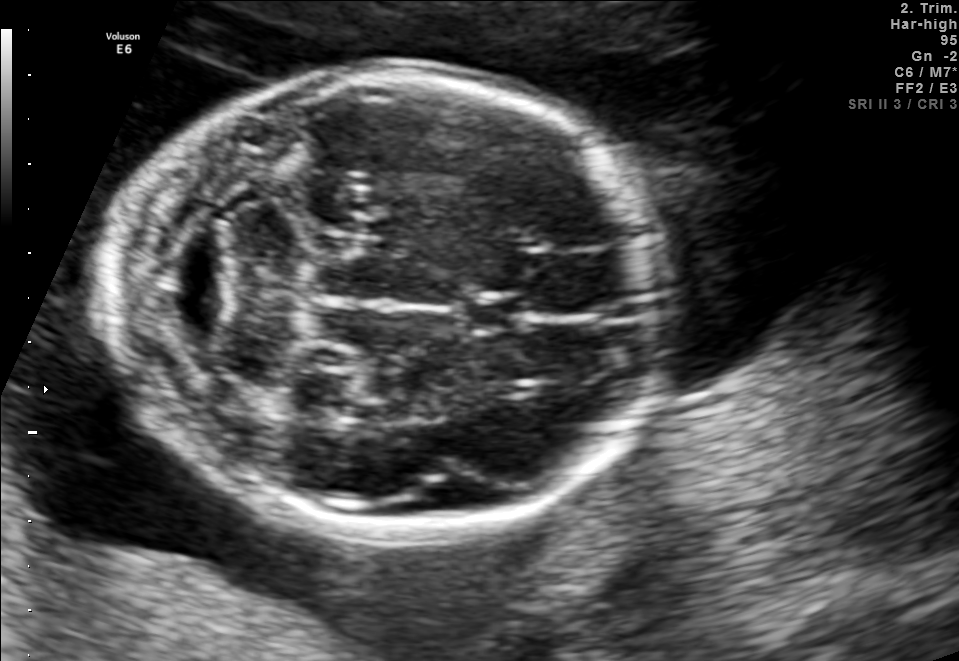
Fetal brain, trans-cerebellum plane. Where is the cavum septum pellucidum?

CSP bounding box: [464,292,534,334]